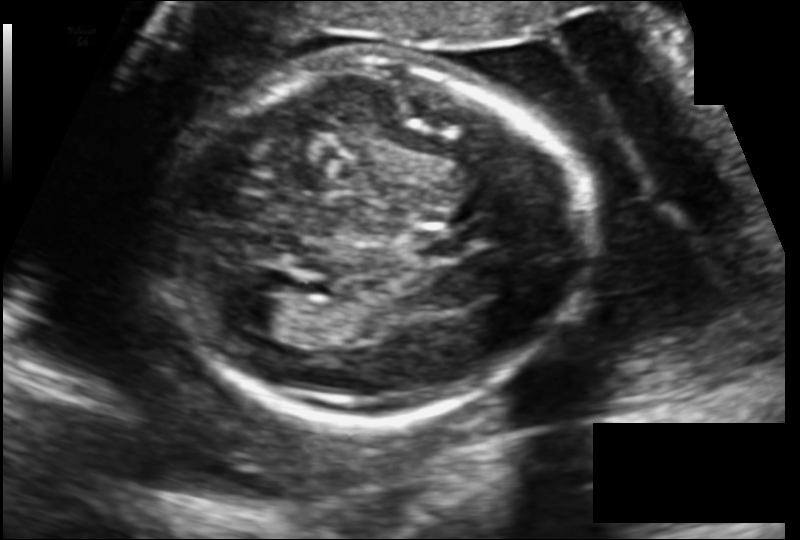
Fetal head ultrasound. Image width: 110.0 mm. Give [x1,y1,x2,y2] bounding boxes for each visible structure among: fetal head, CSP, LV.

Head: [167,60,581,423]
Lateral ventricle: [224,291,290,335]